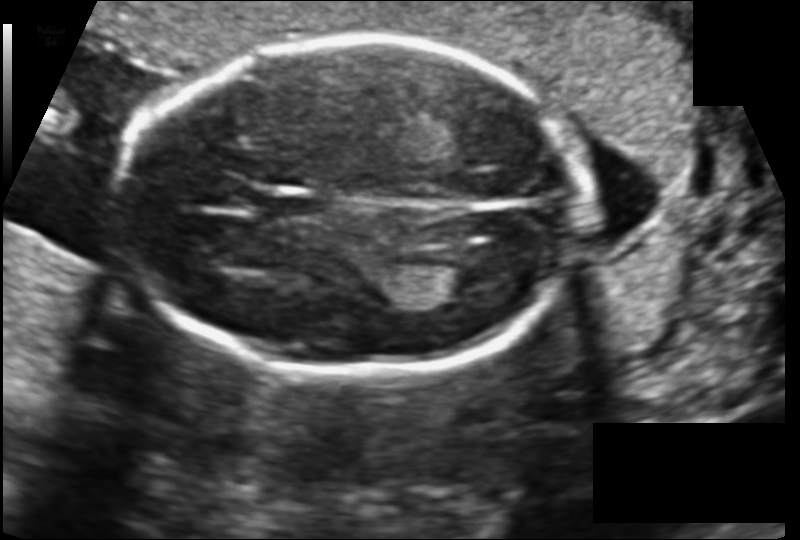
Estimate the fetal head circumference from this 2D ultrasound.

Head circumference: 166.6 mm (image width 102.7 mm).